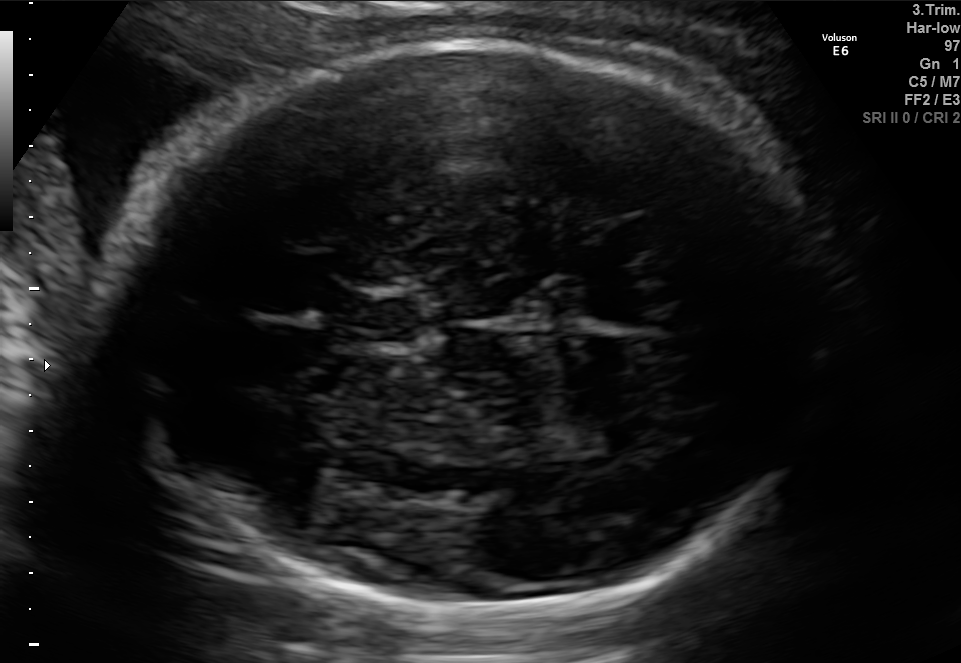
In this fetal brain, trans-thalamic plane, give the bounding box of the cavum septum pellucidum.

[343,297,419,343]